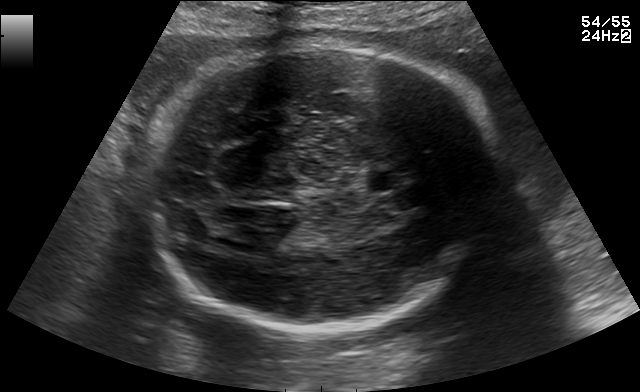
In this fetal brain, trans-thalamic plane, give bounding boxes for the head outline, cavum septum pellucidum (CSP), and lateral ventricle (LV), where visible.

Head: [138,46,507,325]
CSP: [365,166,407,194]